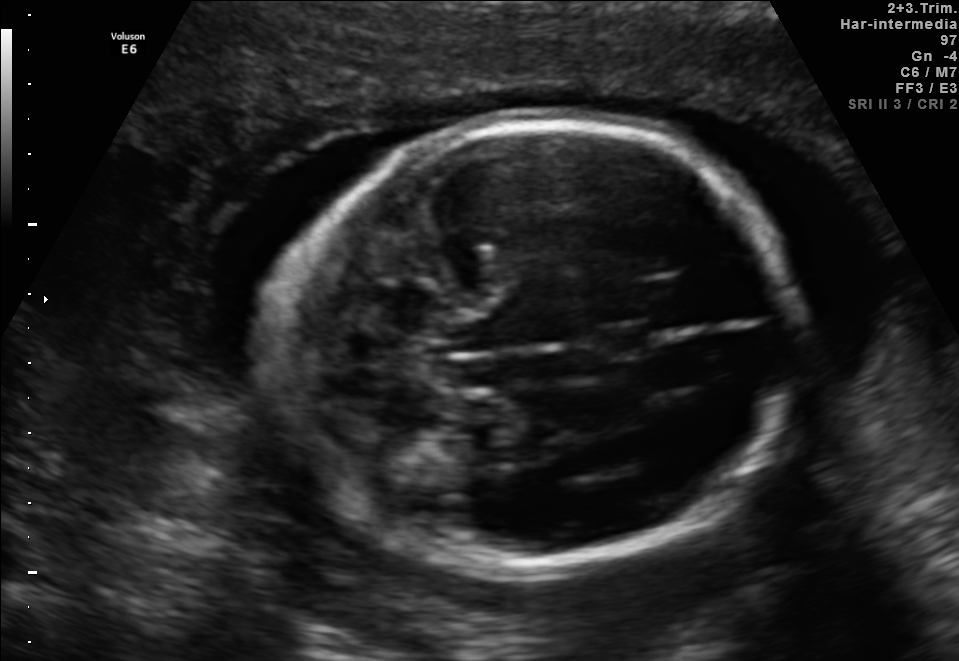
In this fetal brain, trans-cerebellum plane, give the bounding box of the cavum septum pellucidum.

[587,320,657,364]